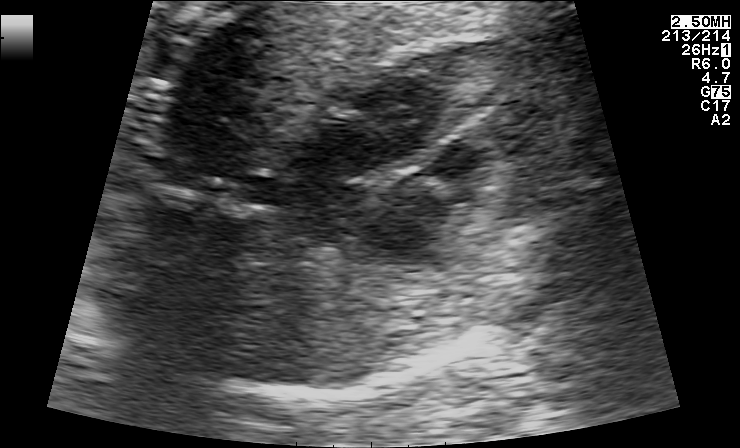
This is a 2D ultrasound frame. Does it show fetal abdomen, fetal brain, fetal femur, fetal thorax, maternal cervix, or other? If it's fetal brain and one of the three standard brain planes (trans-thalamic, trans-cerebellum, trans-ventricular), name which.

Fetal thorax